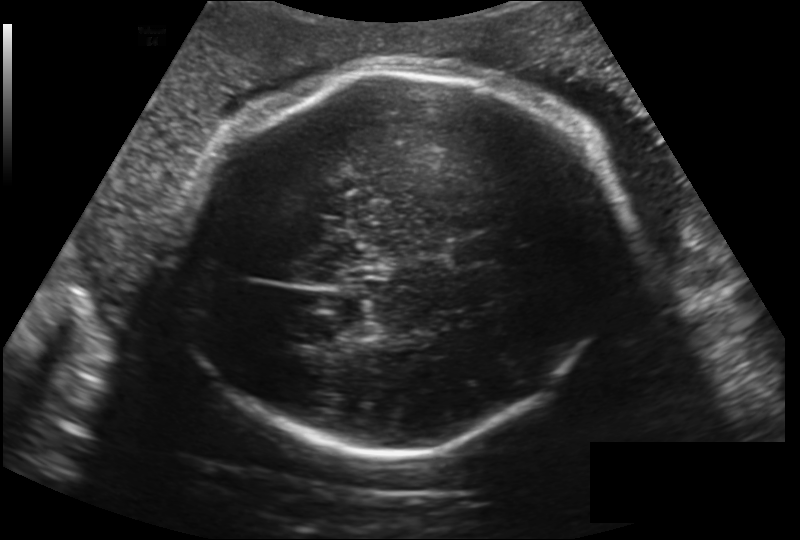
Fetal head ultrasound. Image width: 179.4 mm. Locate the fetal head.

Head: [179,62,616,455]